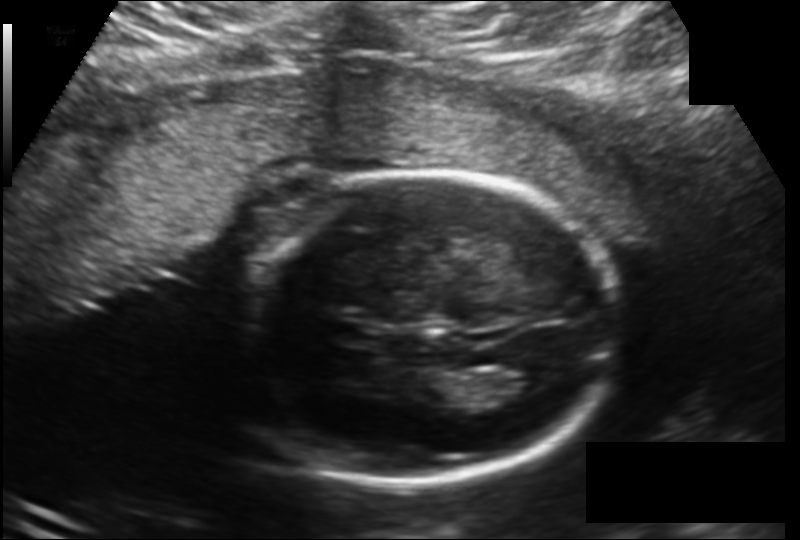
Fetal head ultrasound. Image width: 132.4 mm. Locate the fetal head.

Head: [226,174,621,482]